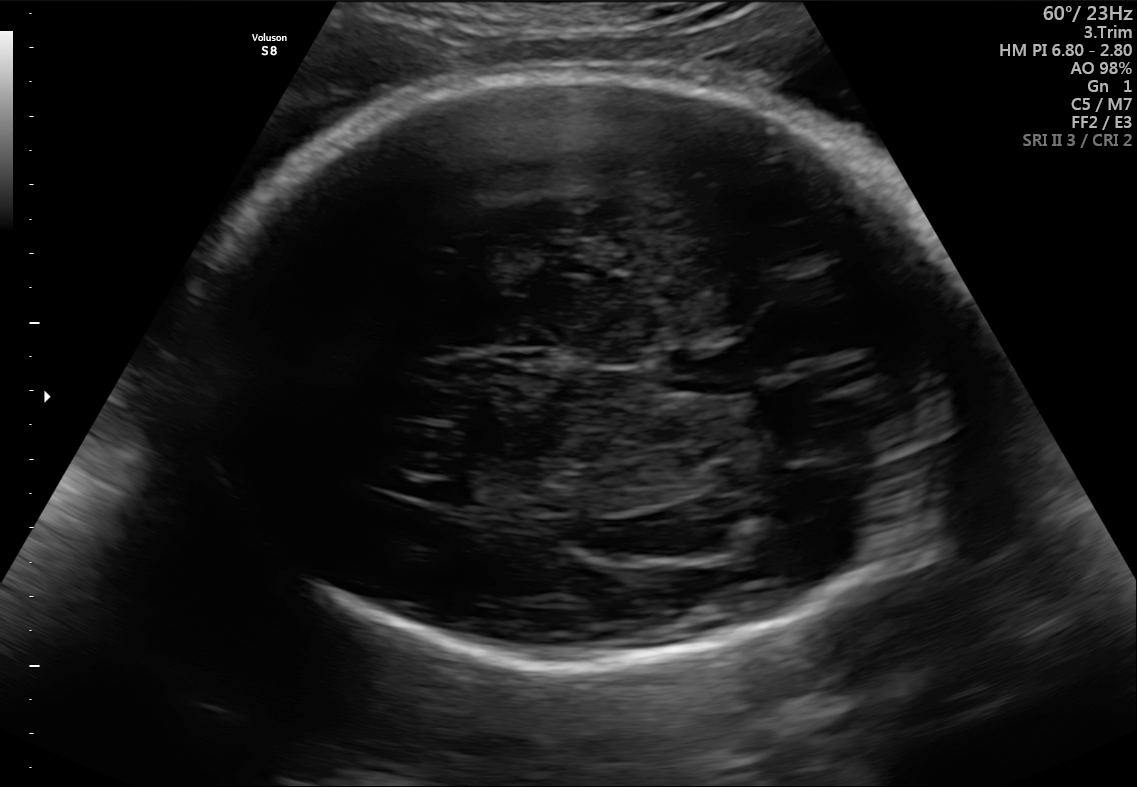
Fetal brain, trans-thalamic plane. Locate the lateral ventricle.

Lateral ventricle: [427,479,484,505]